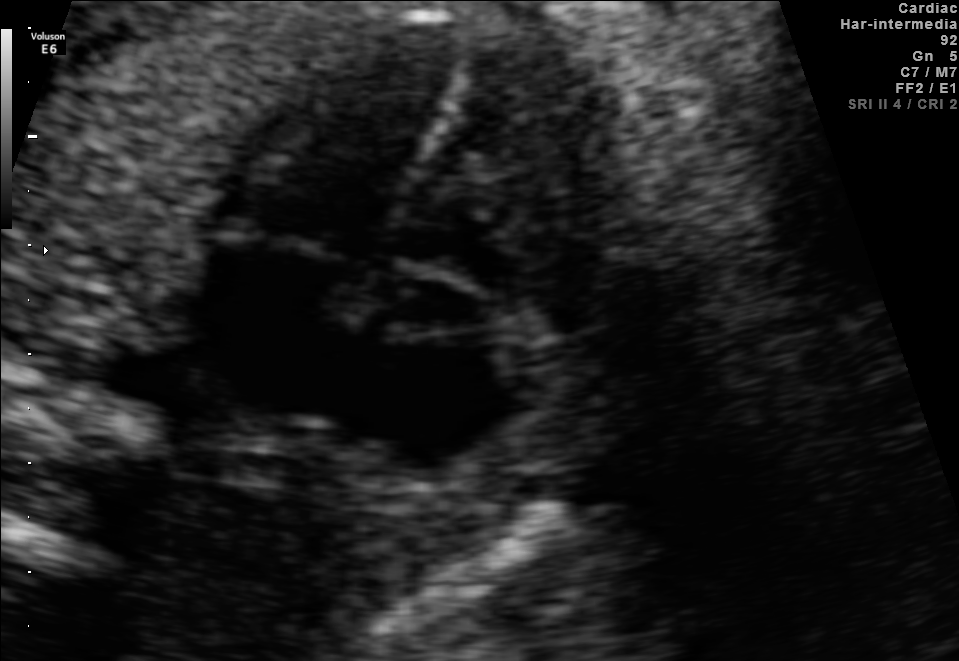
This is a 2D ultrasound frame. Does it show fetal abdomen, fetal brain, fetal femur, fetal thorax, maternal cervix, or other? If it's fetal brain and one of the three standard brain planes (trans-thalamic, trans-cerebellum, trans-ventricular), name which.

Fetal thorax